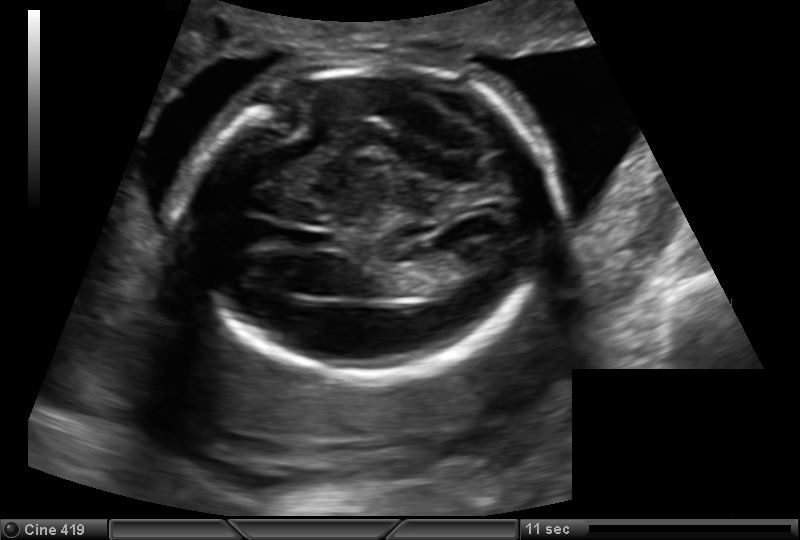
Fetal head ultrasound. Image width: 122.2 mm. Give [x1,y1,x2,y2] bounding boxes for each visible structure among: fetal head, CSP, LV.

Head: [191,62,547,373]